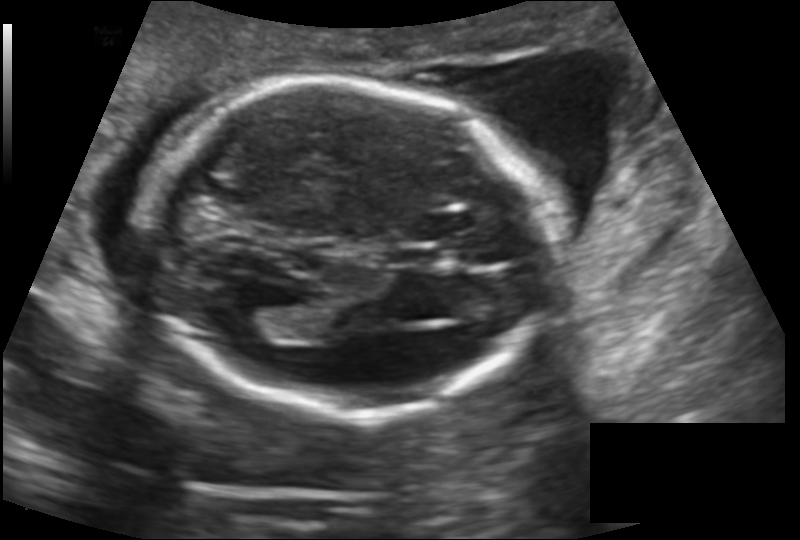
In this fetal head ultrasound, give the bounding box of the cavum septum pellucidum. Image width: 116.4 mm.

[392,247,446,268]